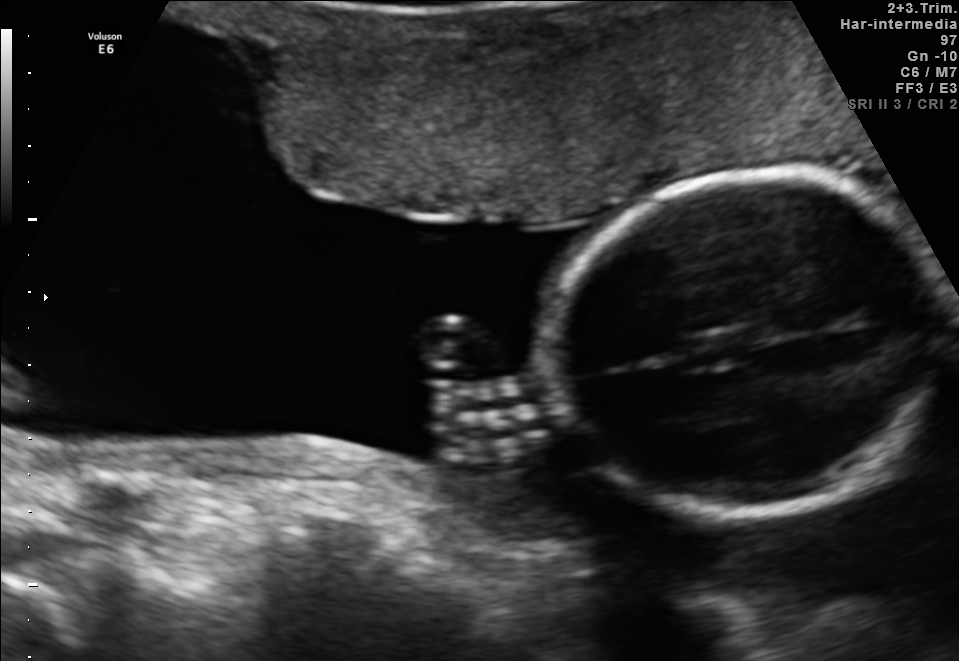
Fetal brain, trans-thalamic plane. Give [x1,y1,x2,y2] bounding boxes for each visible structure among: fetal head, CSP, LV.

Head: [548,178,951,515]